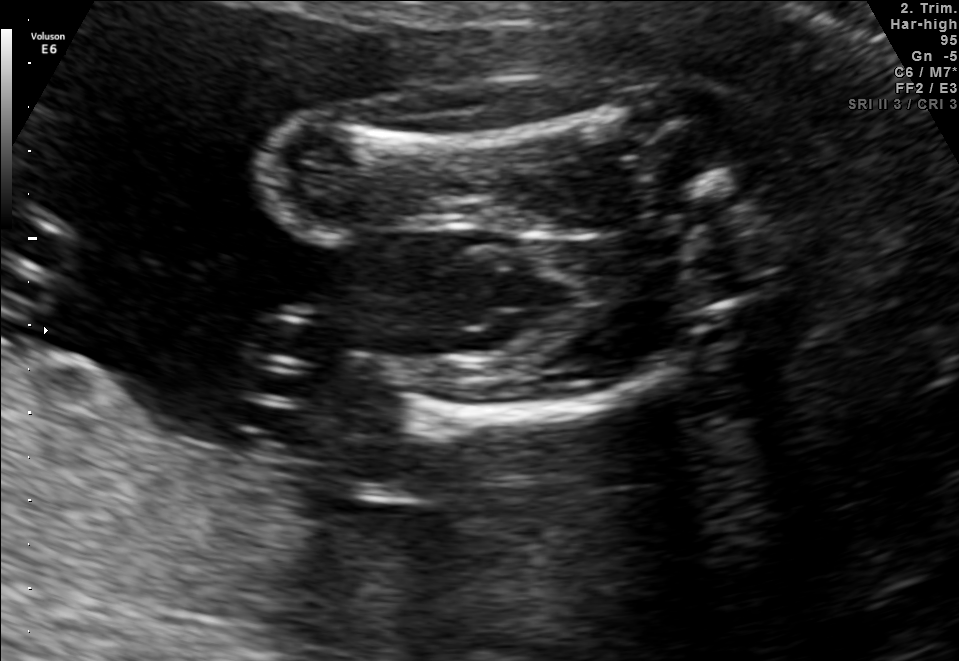
Identify the standard plane in this ultrasound image: fetal abdomen, fetal brain, fetal femur, fetal thorax, maternal cervix, or other. If it's fetal brain and one of the three standard brain planes (trans-thalamic, trans-cerebellum, trans-ventricular), name which.

Fetal femur